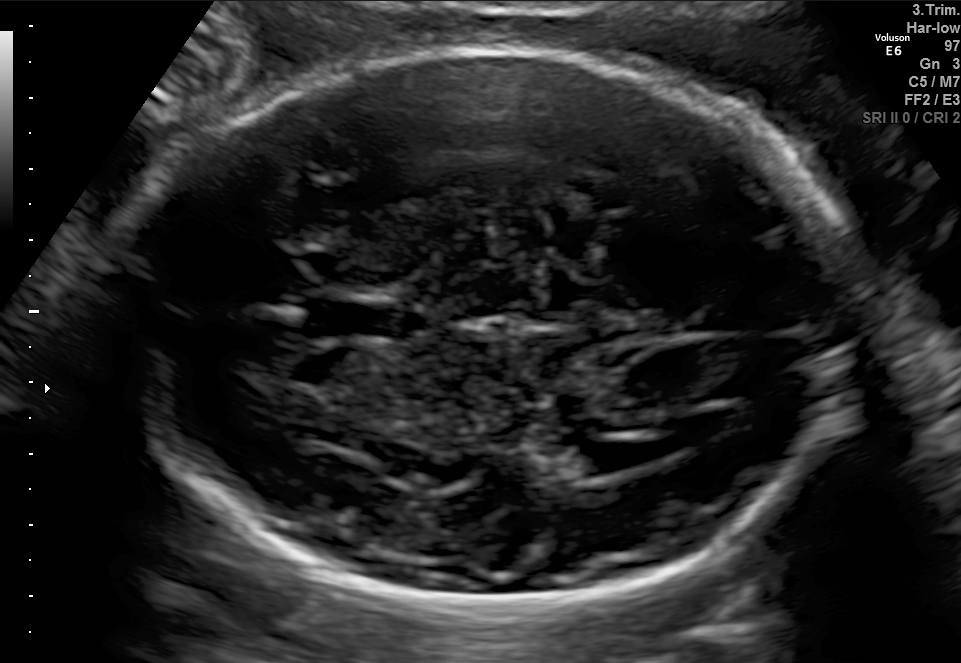
Fetal brain, trans-ventricular plane. Locate the cavum septum pellucidum.

CSP: [308,297,395,338]